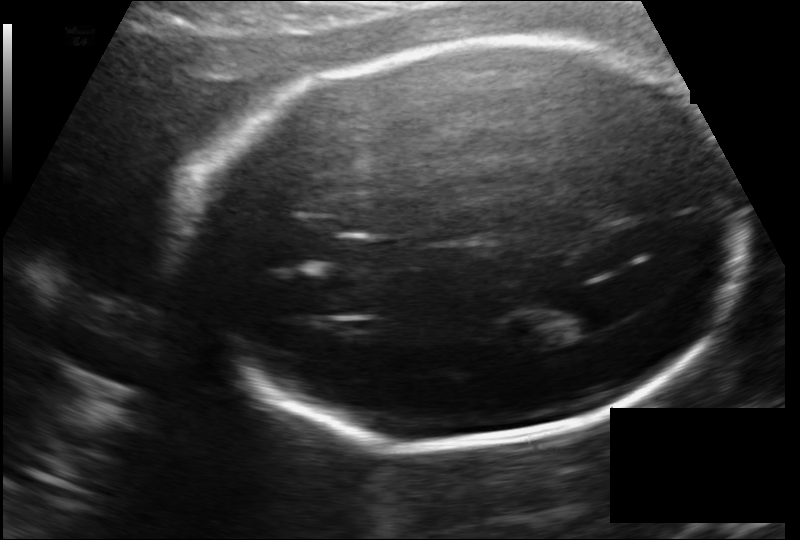
In this fetal head ultrasound, give bounding boxes for the head outline, cavum septum pellucidum (CSP), and lateral ventricle (LV), where visible. Image width: 112.6 mm.

Head: [192,44,743,449]
Lateral ventricle: [525,285,622,348]